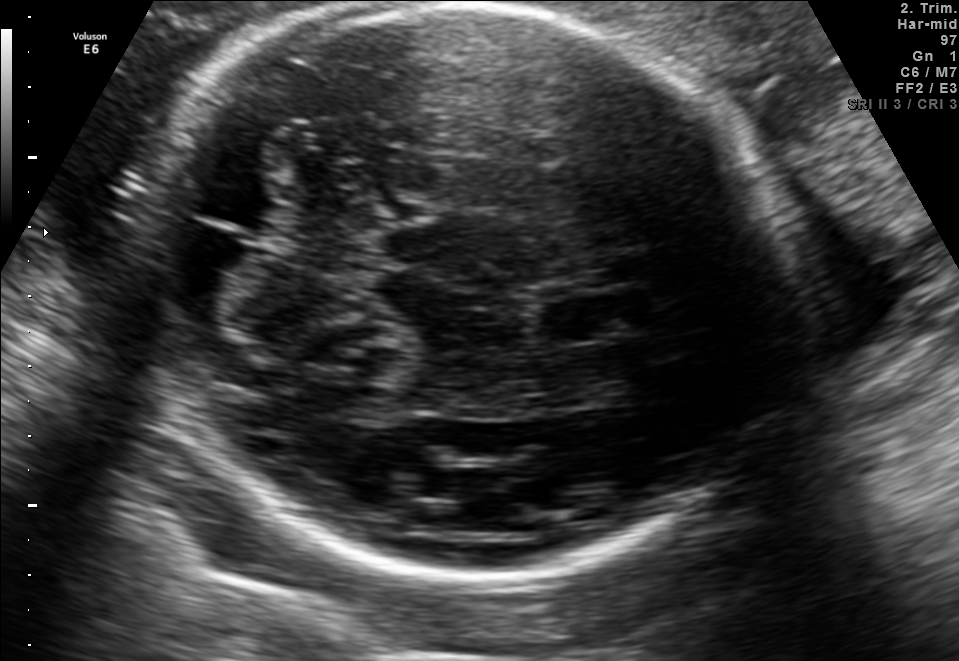
In this fetal brain, trans-cerebellum plane, give bounding boxes for the head outline, cavum septum pellucidum (CSP), and lateral ventricle (LV), where visible.

Head: [136,3,777,576]
CSP: [535,290,645,347]